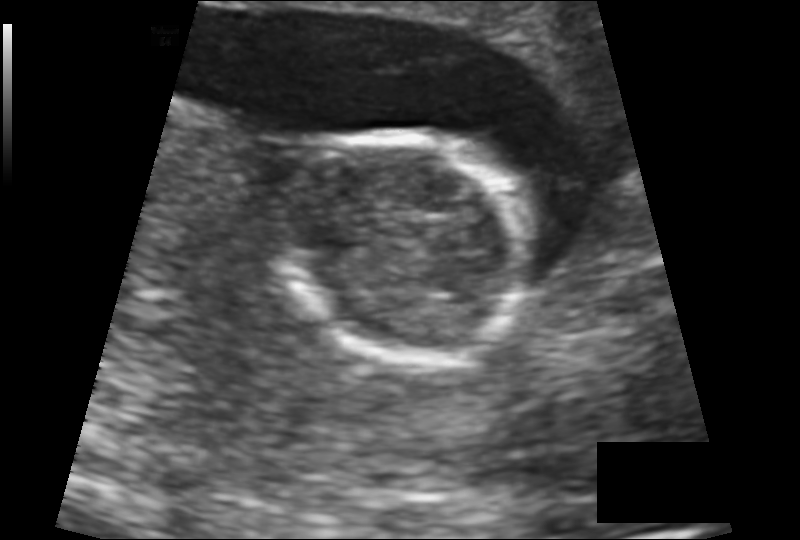
Fetal head ultrasound. Image width: 109.7 mm. Give [x1,y1,x2,y2] bounding boxes for each visible structure among: fetal head, CSP, LV.

Head: [273,133,532,361]